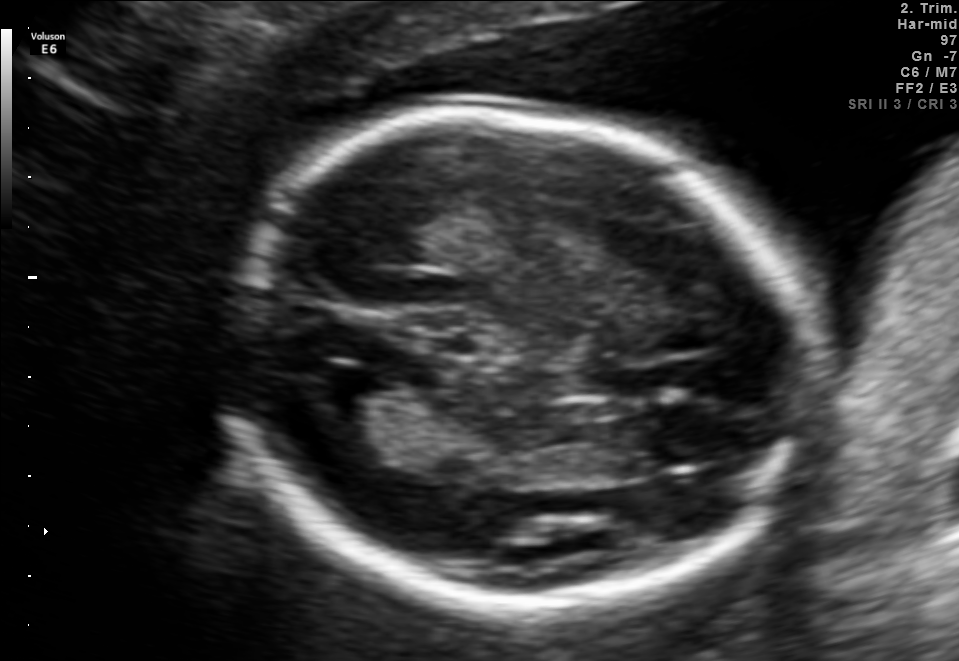
Fetal brain, trans-thalamic plane. Where is the fetal head?

Head bounding box: [218,113,815,600]